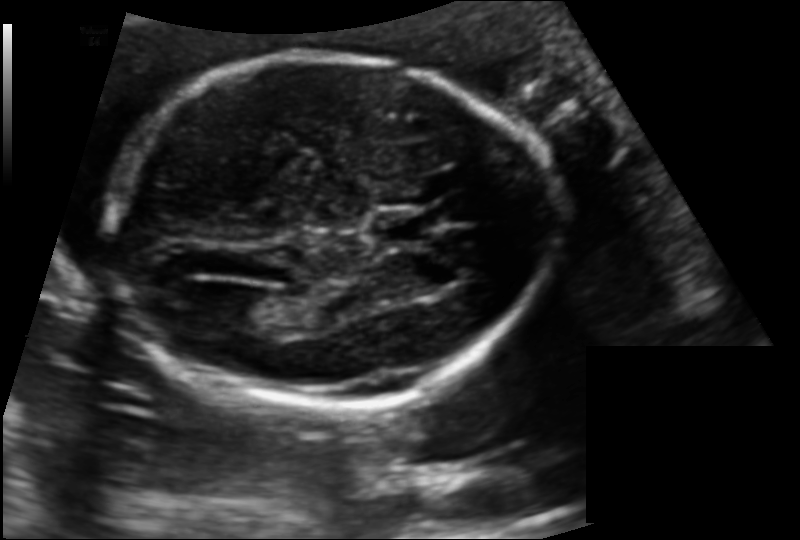
What is the fetal head circumference? Image width is 105.8 mm.

171.7 mm